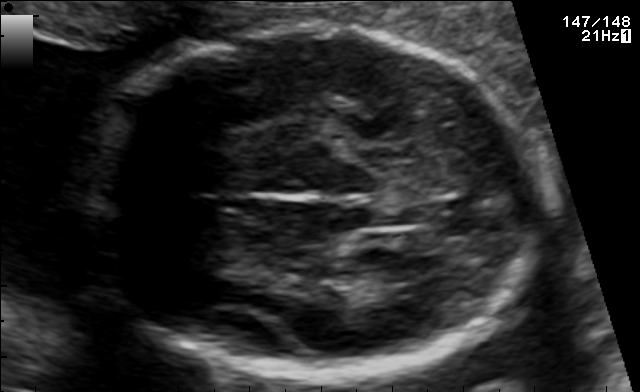
Fetal brain, trans-thalamic plane. Where is the fetal head?

Head bounding box: [77,24,541,379]